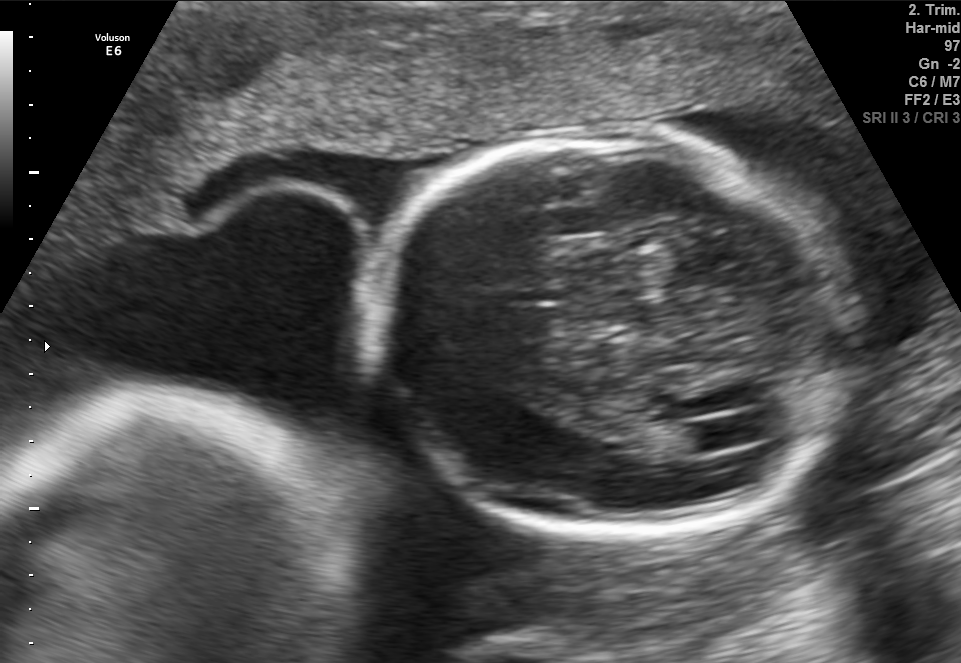
In this fetal brain, trans-ventricular plane, give the bounding box of the lateral ventricle.

[682,412,753,456]